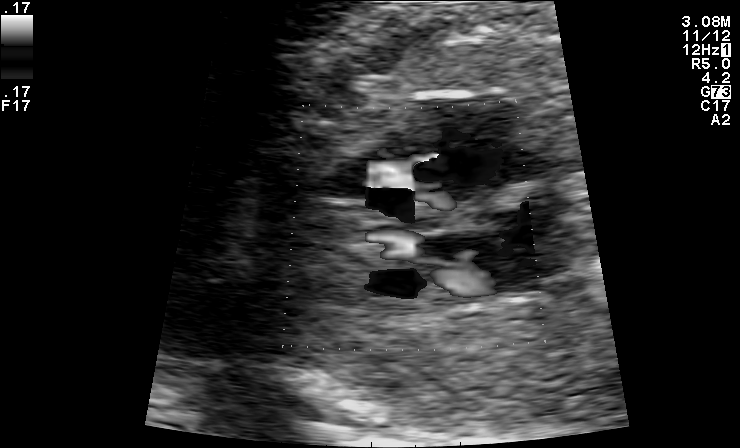
Which standard ultrasound plane is shown: fetal abdomen, fetal brain, fetal femur, fetal thorax, maternal cervix, or other? If it's fetal brain and one of the three standard brain planes (trans-thalamic, trans-cerebellum, trans-ventricular), name which.

Other